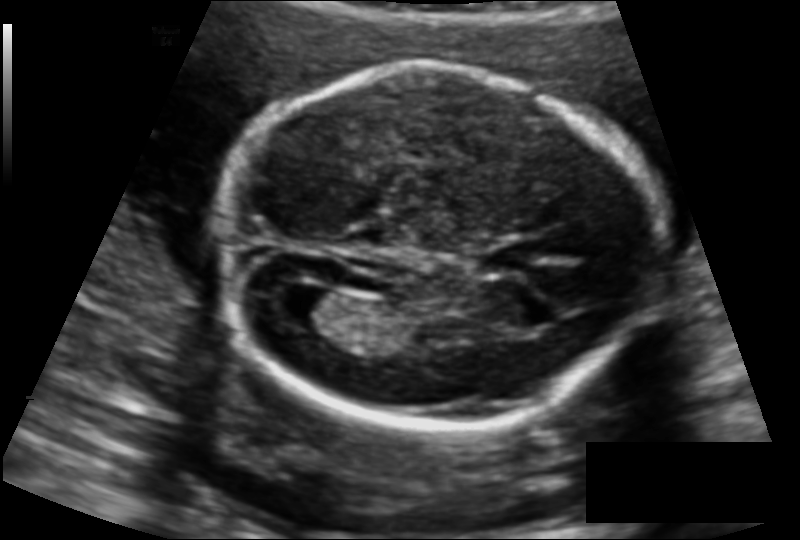
In this fetal head ultrasound, give the bounding box of the lateral ventricle. Image width: 101.8 mm.

[269,275,348,338]